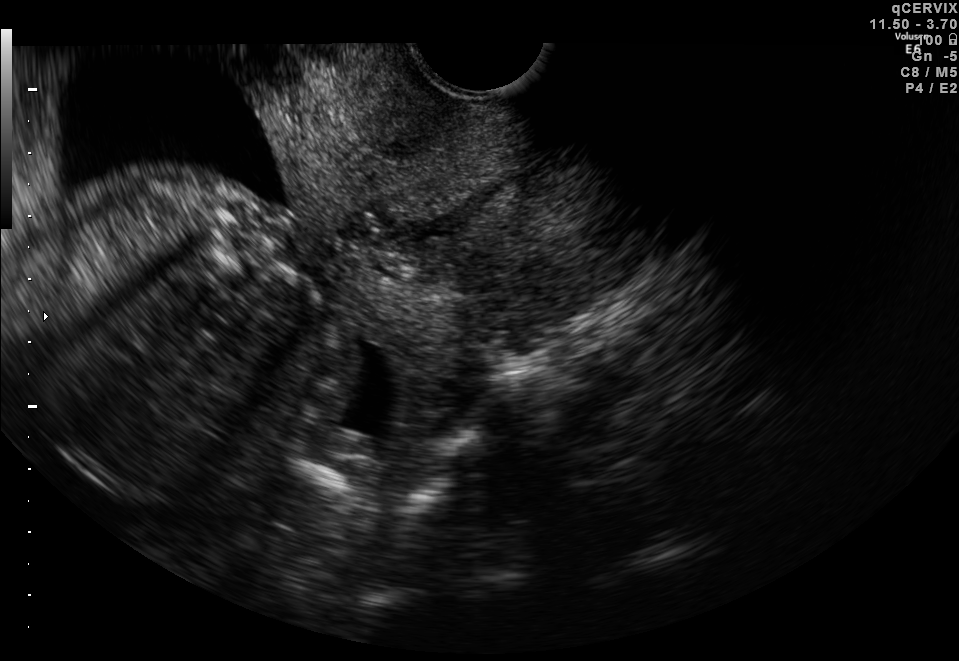
Which standard ultrasound plane is shown: fetal abdomen, fetal brain, fetal femur, fetal thorax, maternal cervix, or other? If it's fetal brain and one of the three standard brain planes (trans-thalamic, trans-cerebellum, trans-ventricular), name which.

Maternal cervix